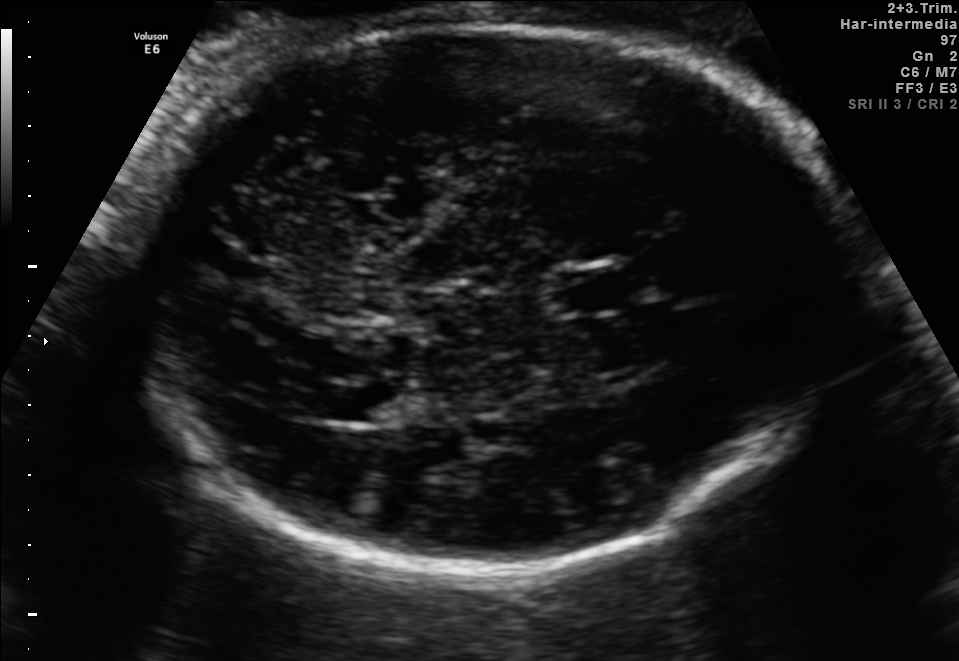
Which standard ultrasound plane is shown: fetal abdomen, fetal brain, fetal femur, fetal thorax, maternal cervix, or other? If it's fetal brain and one of the three standard brain planes (trans-thalamic, trans-cerebellum, trans-ventricular), name which.

Fetal brain (trans-thalamic plane)